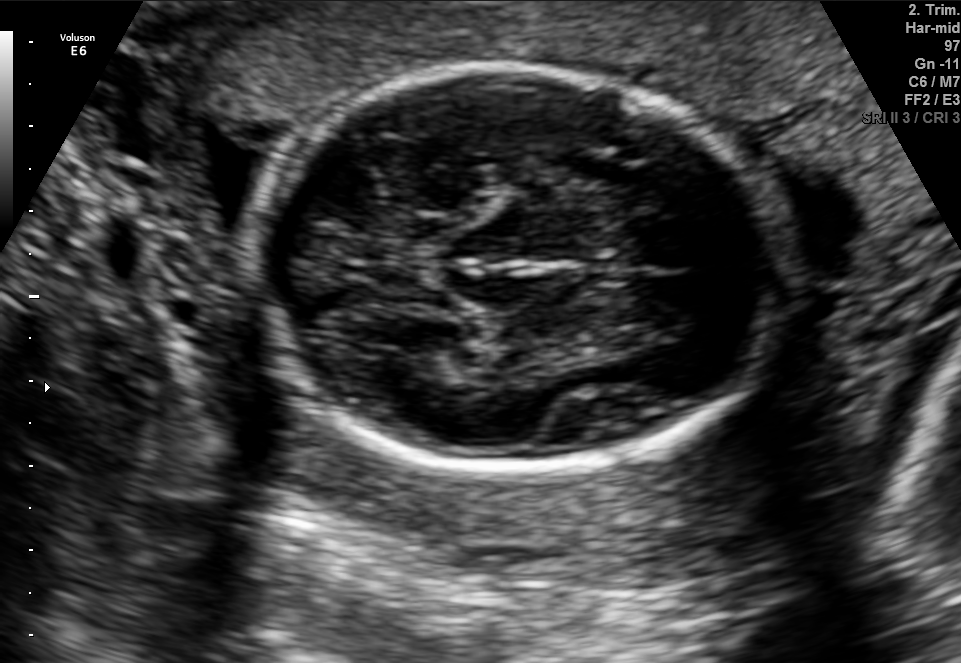
Fetal brain, trans-thalamic plane. Locate the fetal head and, if visible, the cavum septum pellucidum (CSP) and lateral ventricle (LV). Give bounding boxes as [x1,y1,x2,y2].

Head: [254,68,776,468]